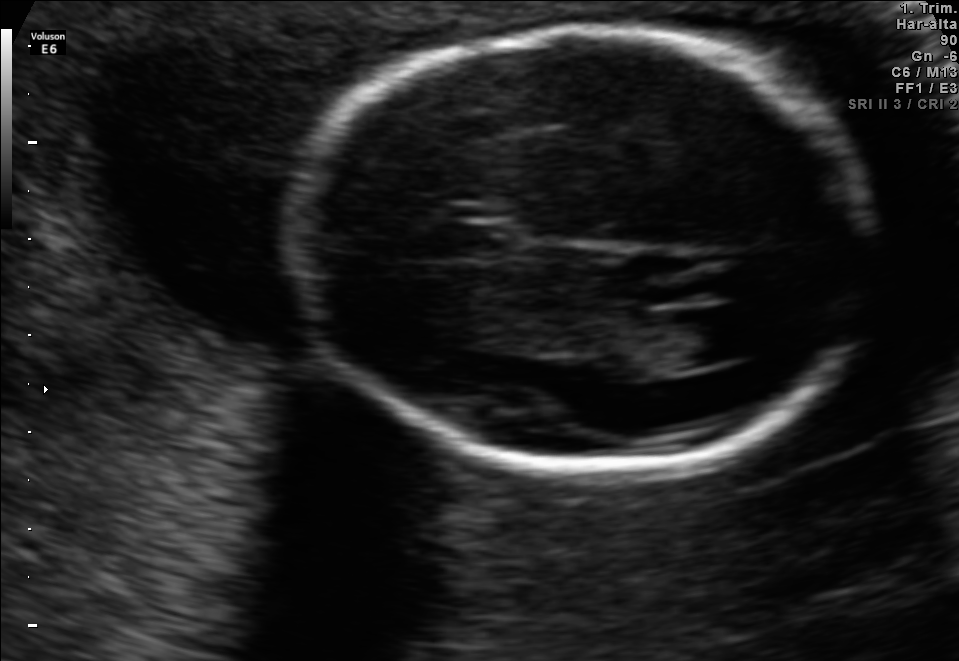
Fetal brain, trans-ventricular plane. Locate the lateral ventricle.

Lateral ventricle: [651,300,763,375]